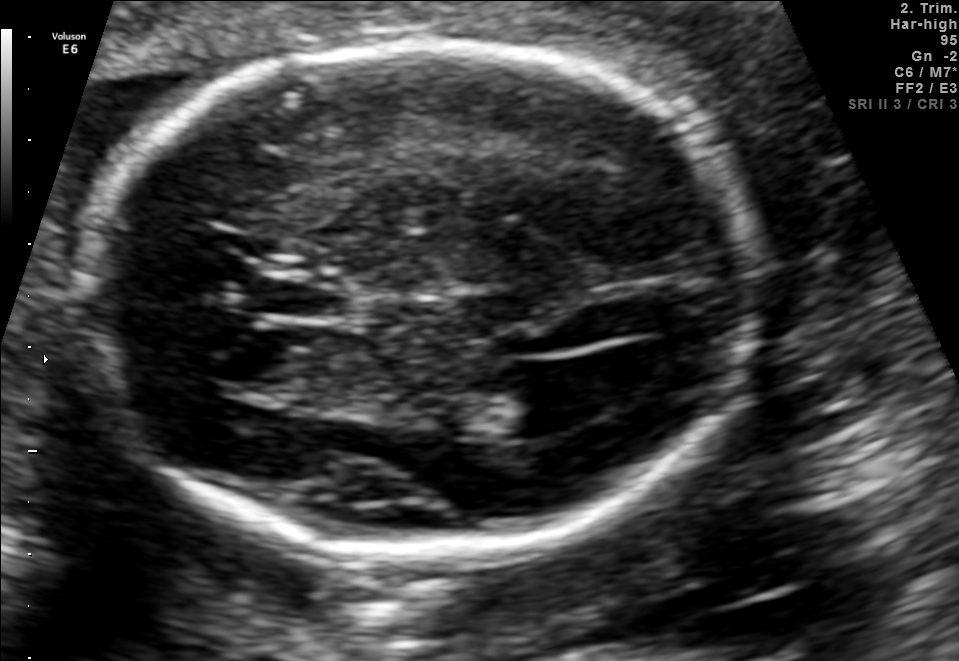
In this fetal brain, trans-ventricular plane, give the bounding box of the fetal head.

[67,32,772,571]